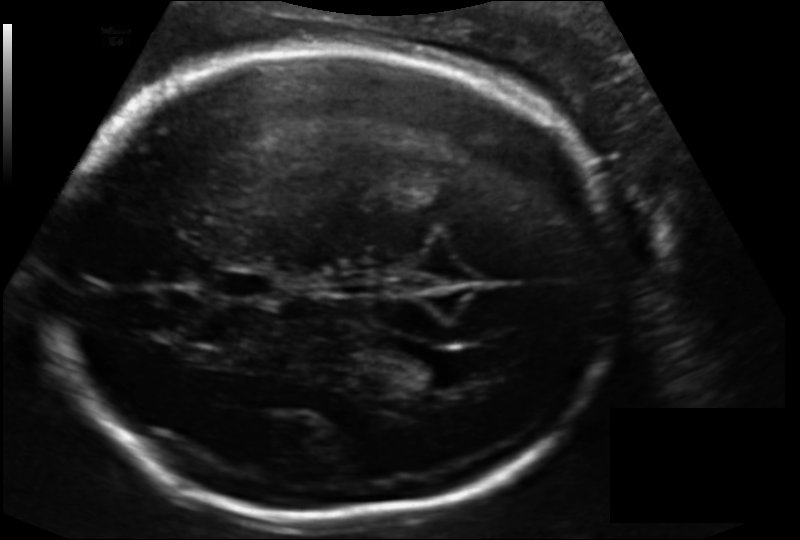
Fetal head ultrasound. Image width: 124.7 mm. Where is the fetal head?

Head bounding box: [43,45,614,518]